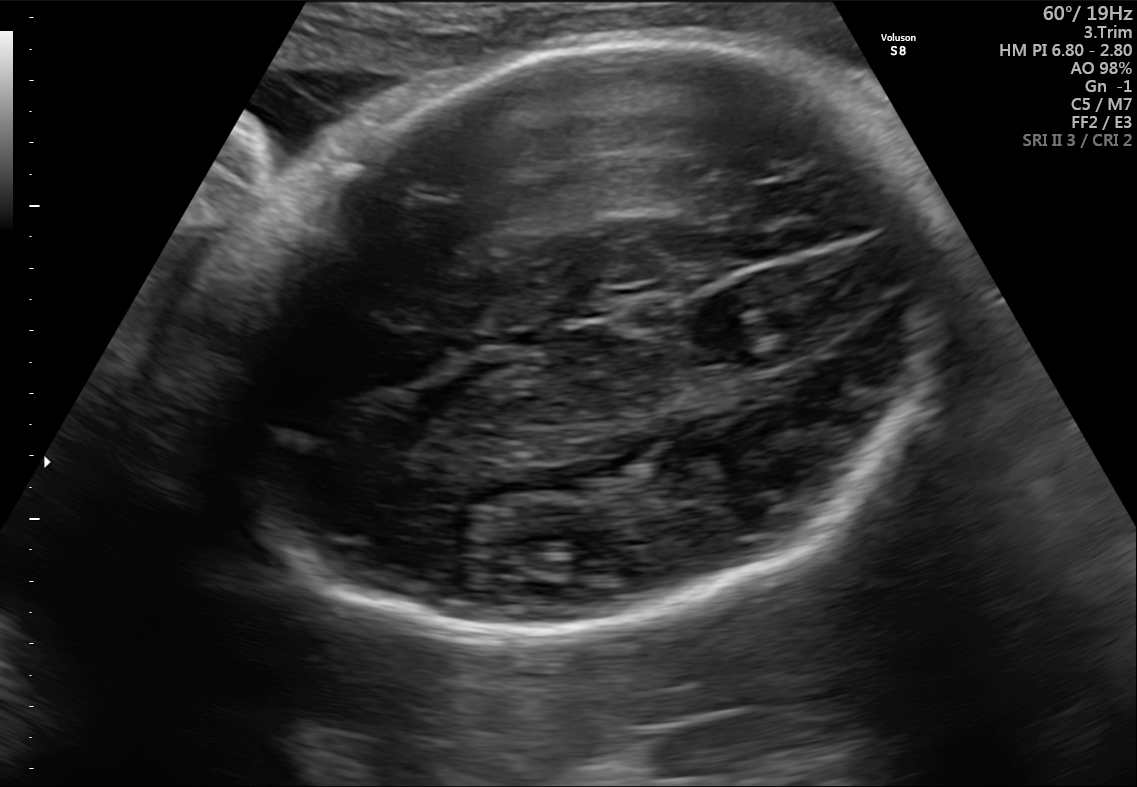
In this fetal brain, trans-thalamic plane, give bounding boxes for the head outline, cavum septum pellucidum (CSP), and lateral ventricle (LV), where visible.

Head: [210,42,967,641]